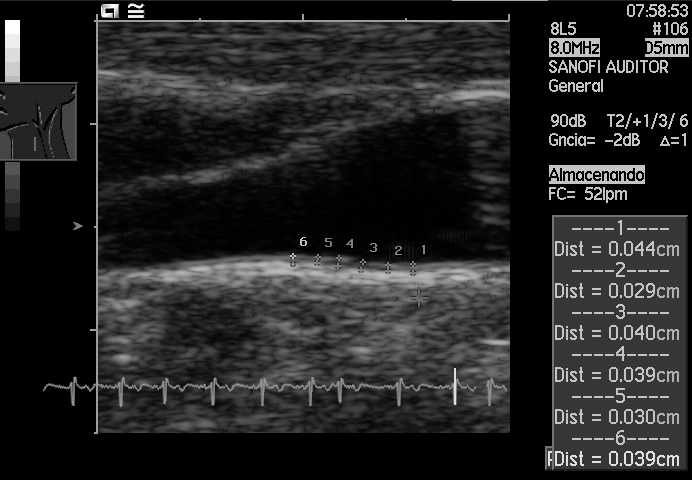
Identify the standard plane in this ultrasound image: fetal abdomen, fetal brain, fetal femur, fetal thorax, maternal cervix, or other. If it's fetal brain and one of the three standard brain planes (trans-thalamic, trans-cerebellum, trans-ventricular), name which.

Other